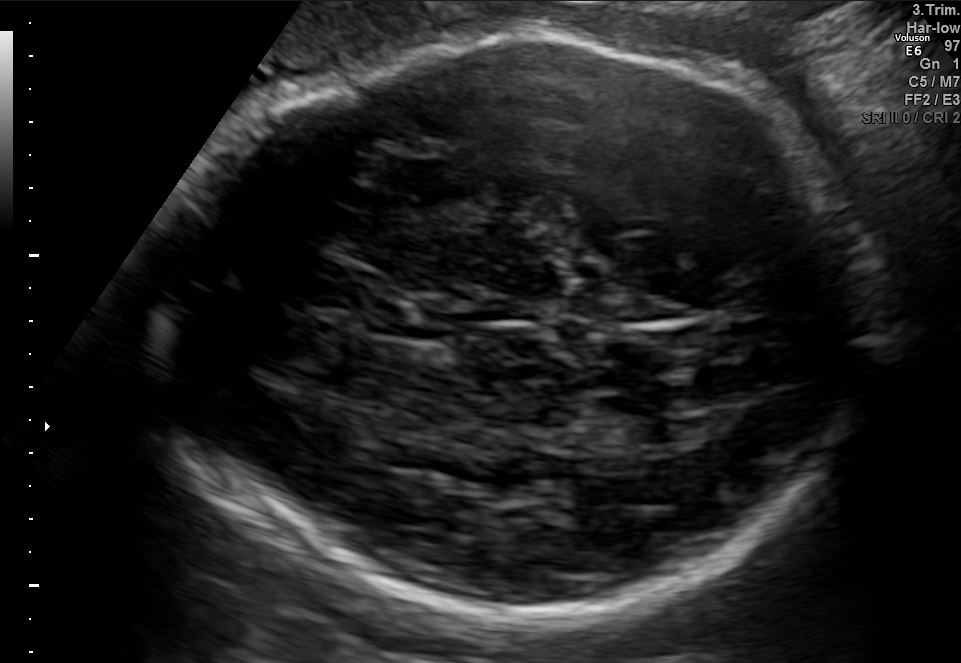
Identify the standard plane in this ultrasound image: fetal abdomen, fetal brain, fetal femur, fetal thorax, maternal cervix, or other. If it's fetal brain and one of the three standard brain planes (trans-thalamic, trans-cerebellum, trans-ventricular), name which.

Fetal brain (trans-thalamic plane)